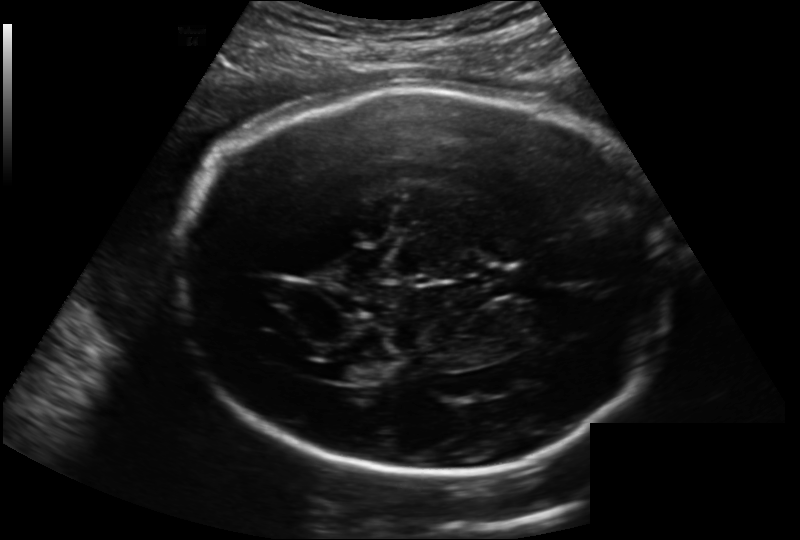
In this fetal head ultrasound, give the bounding box of the fetal head. Image width: 161.8 mm.

[179,87,668,477]